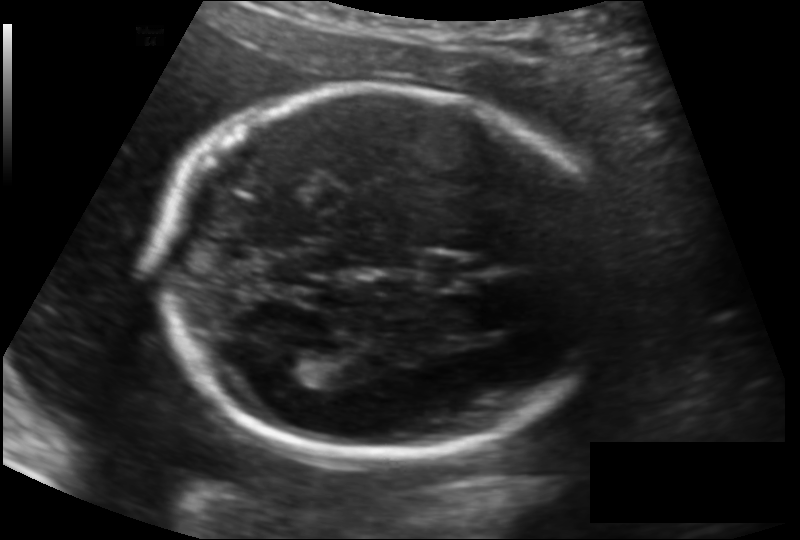
Fetal head ultrasound. Image width: 107.5 mm. Locate the lateral ventricle.

Lateral ventricle: [270,345,335,390]